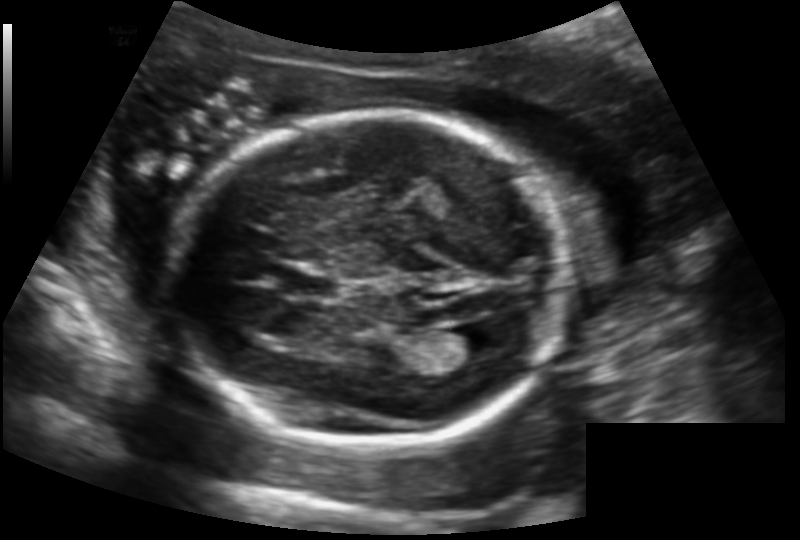
Fetal head ultrasound. Image width: 117.4 mm. Where is the fetal head?

Head bounding box: [172,113,568,449]